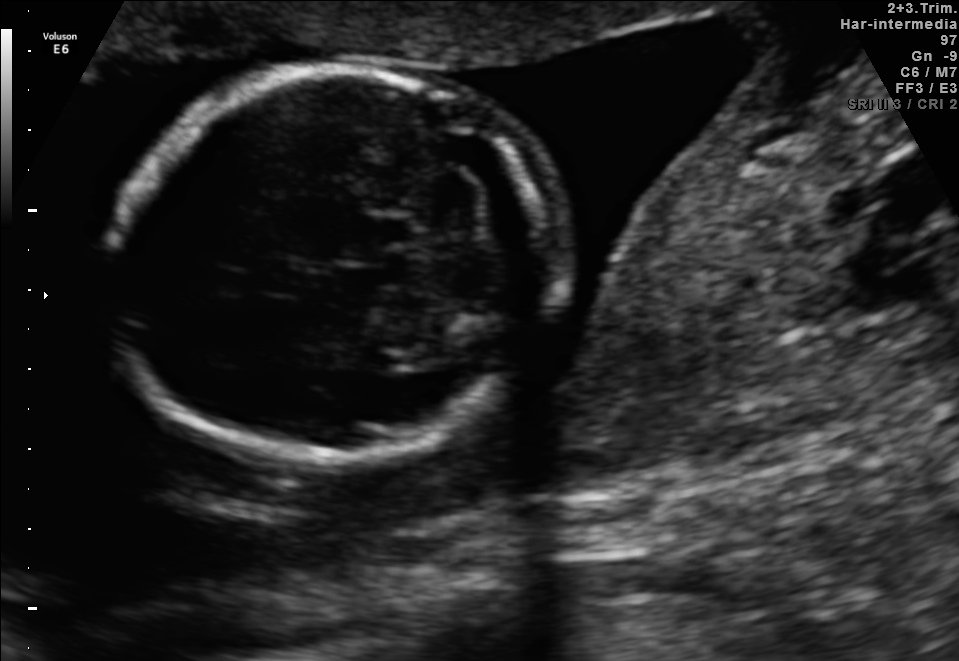
Fetal brain, trans-cerebellum plane. Give [x1,y1,x2,y2] bounding boxes for each visible structure among: fetal head, CSP, LV.

Head: [111,67,548,464]